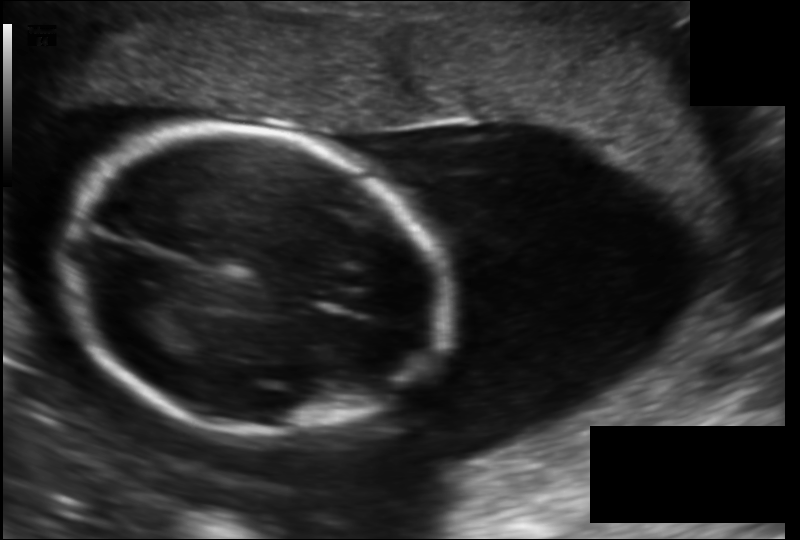
In this fetal head ultrasound, give the bounding box of the fetal head. Image width: 124.6 mm.

[66,129,442,434]